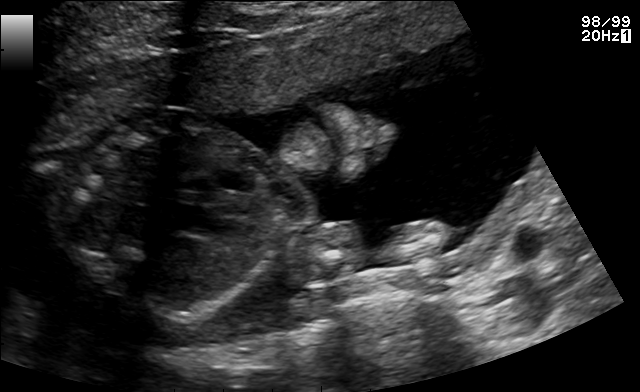
Identify the standard plane in this ultrasound image: fetal abdomen, fetal brain, fetal femur, fetal thorax, maternal cervix, or other. If it's fetal brain and one of the three standard brain planes (trans-thalamic, trans-cerebellum, trans-ventricular), name which.

Other